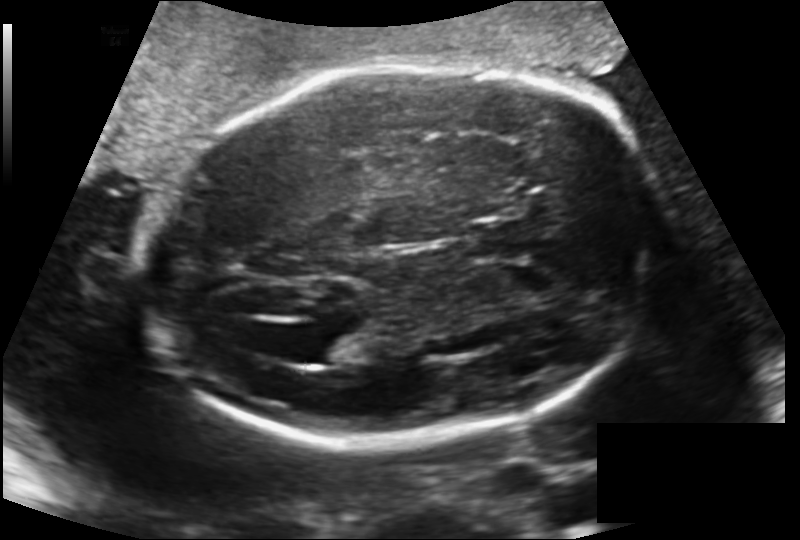
Fetal head ultrasound. Image width: 136.0 mm. Where is the fetal head?

Head bounding box: [142,63,668,444]